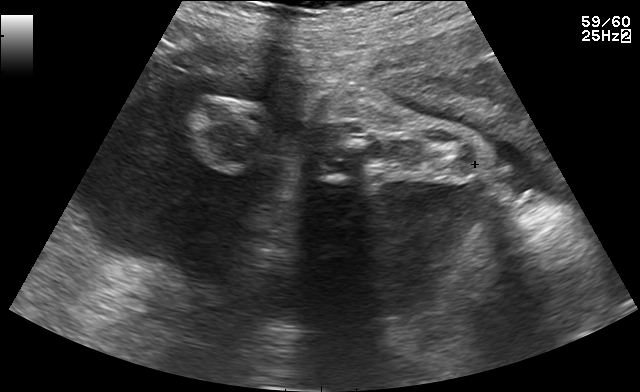
Classify this ultrasound image as one of these — fetal abdomen, fetal brain, fetal femur, fetal thorax, maternal cervix, or other. If it's fetal brain and one of the three standard brain planes (trans-thalamic, trans-cerebellum, trans-ventricular), name which.

Other